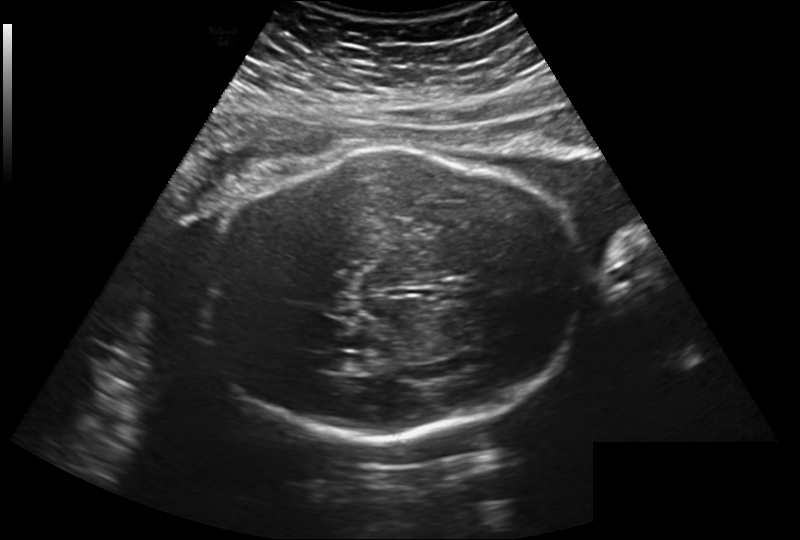
Fetal head ultrasound. Image width: 208.3 mm. Give [x1,y1,x2,y2] bounding boxes for each visible structure among: fetal head, CSP, LV.

Head: [204,145,583,439]
Lateral ventricle: [326,352,364,373]